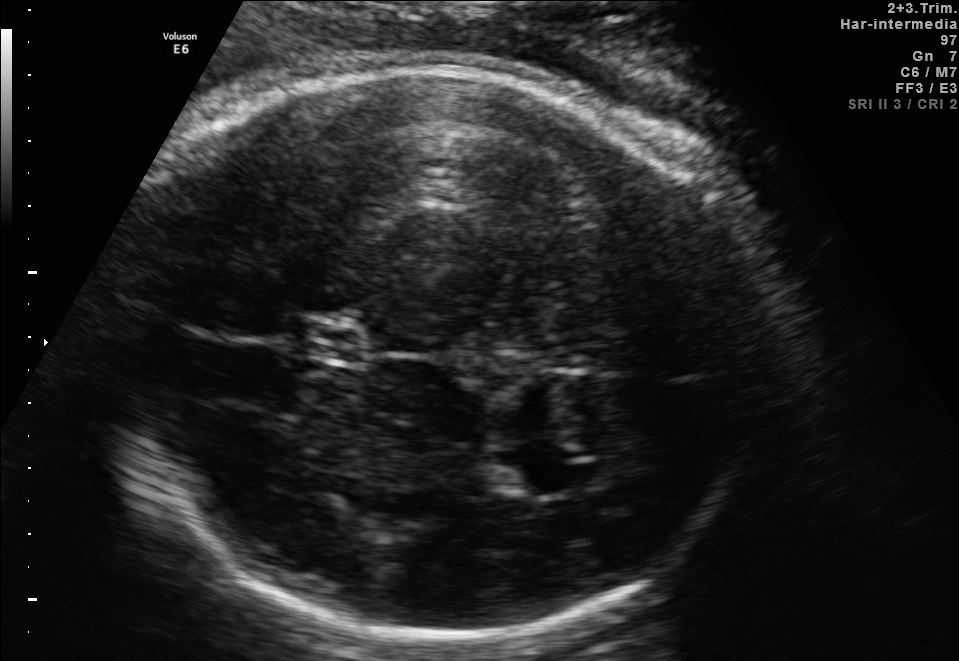
Fetal brain, trans-thalamic plane. Where is the lateral ventricle?

Lateral ventricle bounding box: [490,445,568,502]